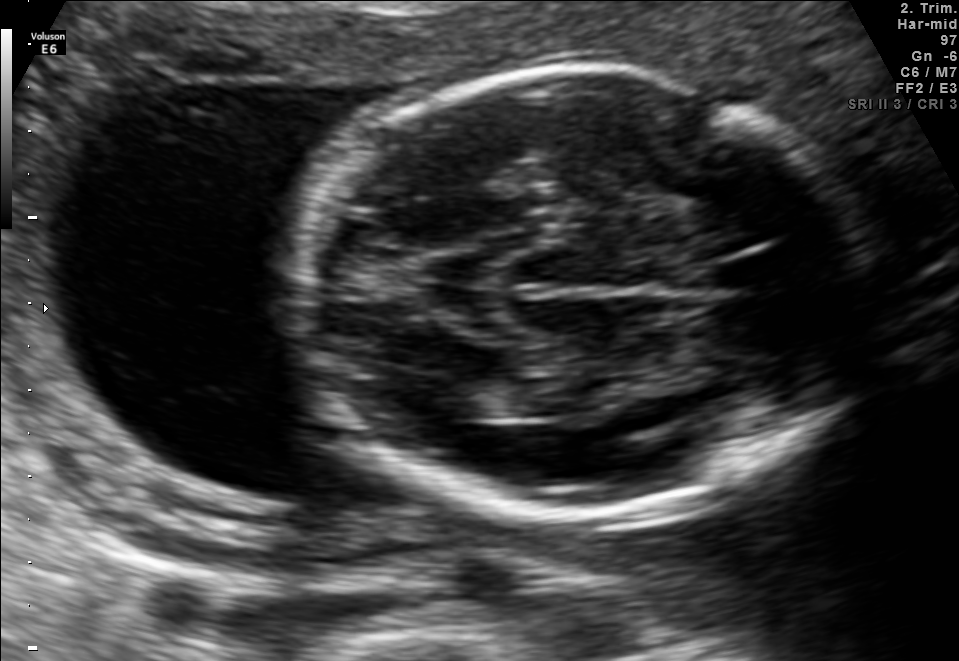
Fetal brain, trans-thalamic plane. Where is the fetal head?

Head bounding box: [298,69,867,516]